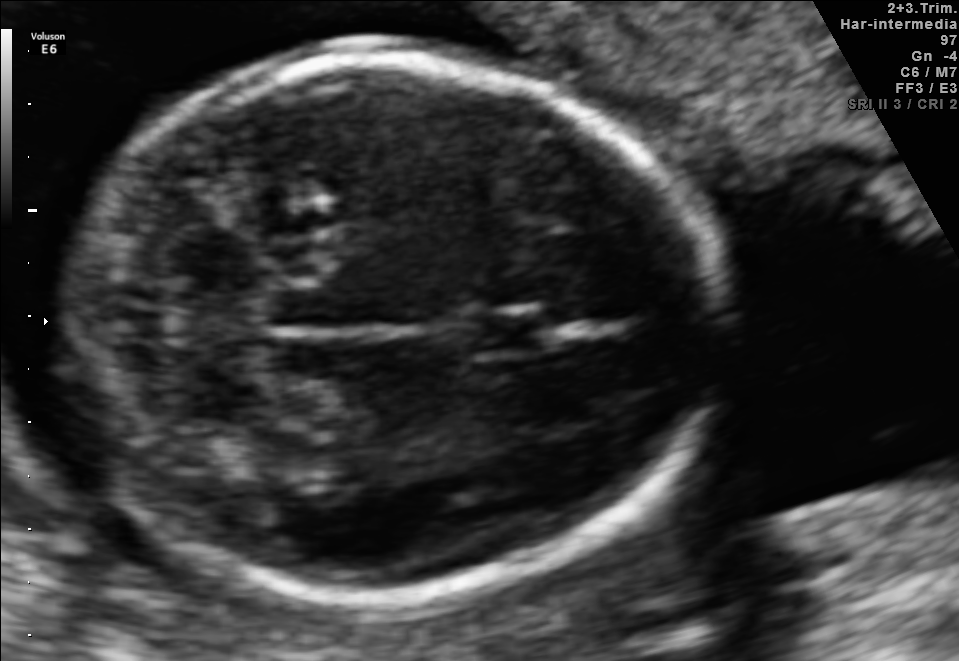
Which standard ultrasound plane is shown: fetal abdomen, fetal brain, fetal femur, fetal thorax, maternal cervix, or other? If it's fetal brain and one of the three standard brain planes (trans-thalamic, trans-cerebellum, trans-ventricular), name which.

Fetal femur